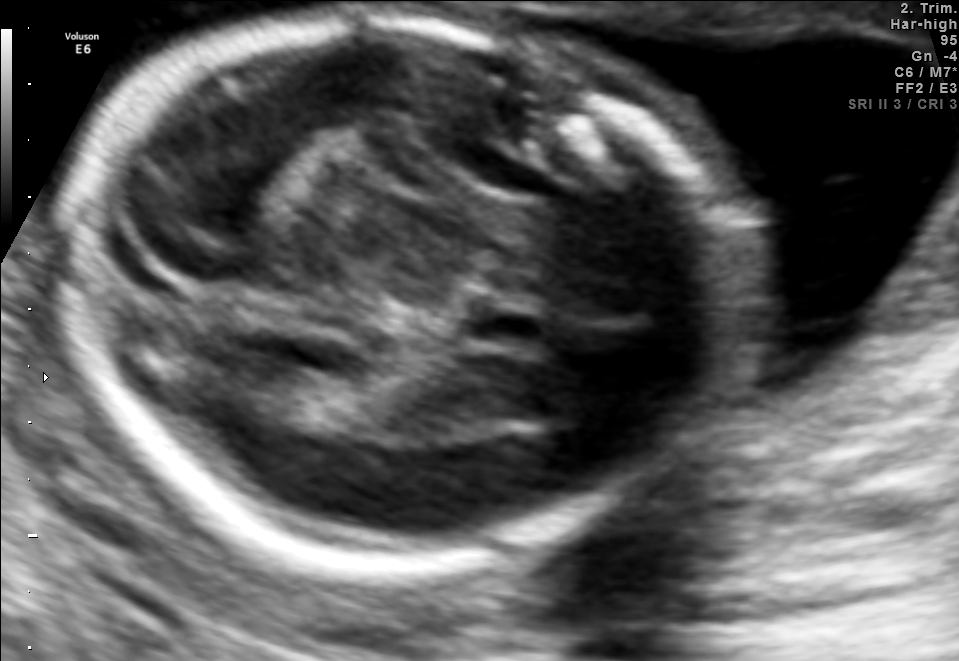
Fetal brain, trans-thalamic plane. Locate the fetal head.

Head: [65,17,710,570]